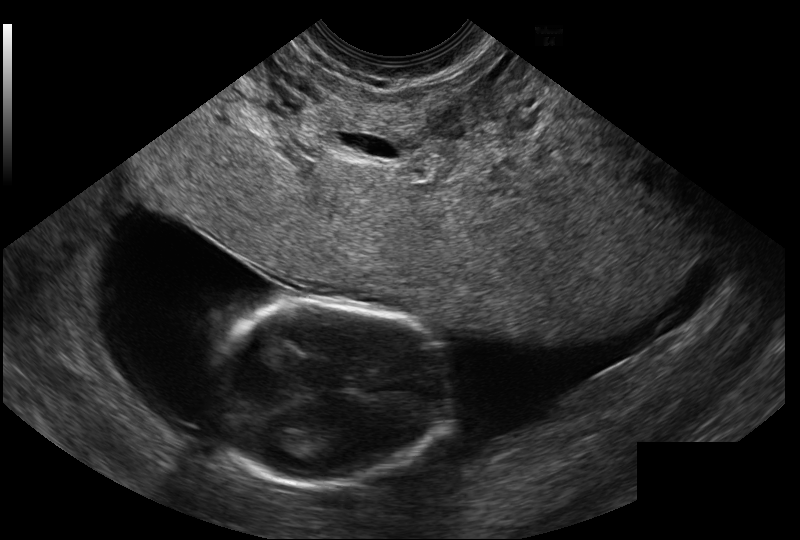
Fetal head ultrasound. Image width: 91.4 mm. Give [x1,y1,x2,y2] bounding boxes for each visible structure among: fetal head, CSP, LV.

Head: [209,301,452,486]